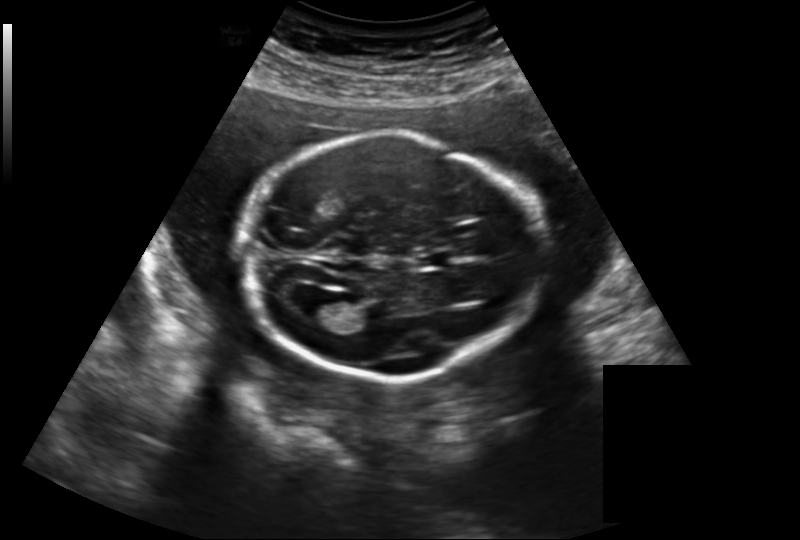
Fetal head ultrasound. Image width: 175.2 mm. Where is the lateral ventricle?

Lateral ventricle bounding box: [300,286,352,330]